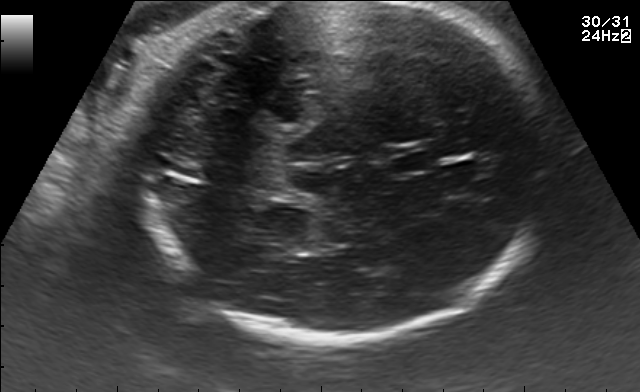
Fetal brain, trans-thalamic plane. Give [x1,y1,x2,y2] bounding boxes for each visible structure among: fetal head, CSP, LV.

Head: [131,3,557,342]
CSP: [391,150,439,175]